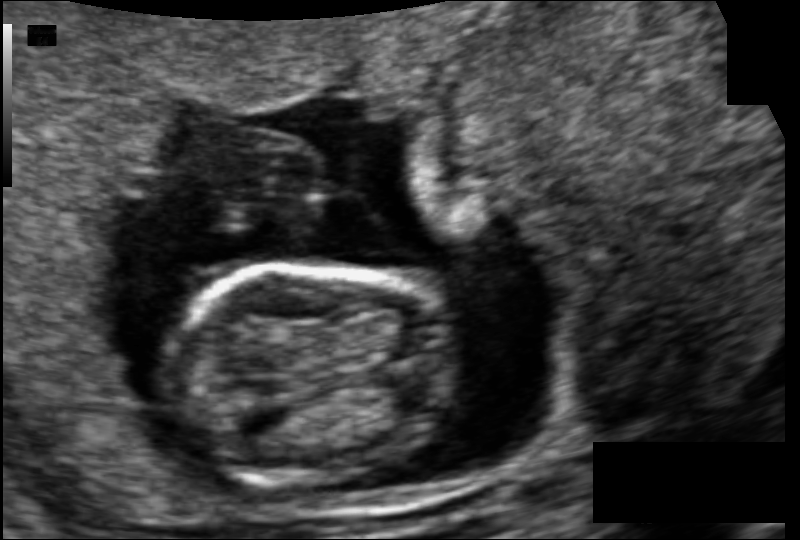
In this fetal head ultrasound, give bounding boxes for the head outline, cavum septum pellucidum (CSP), and lateral ventricle (LV), where visible. Image width: 70.0 mm.

Head: [166,262,457,485]